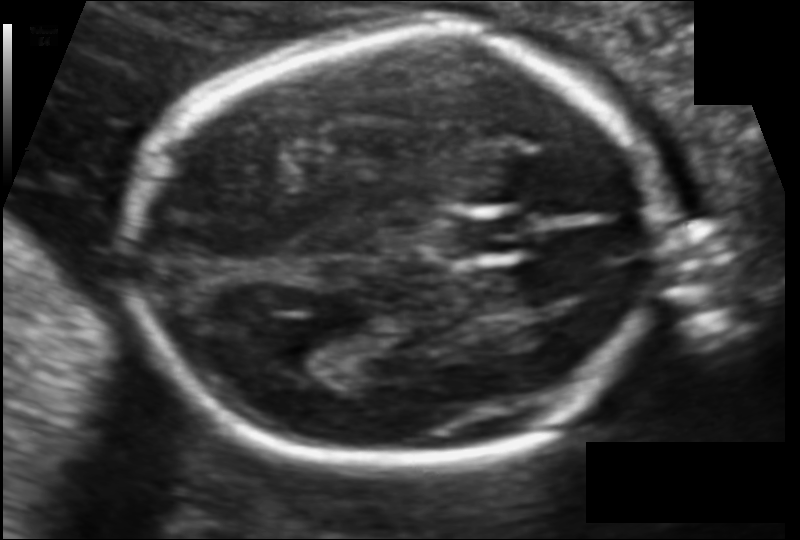
What is the fetal head circumference? Image width is 84.9 mm.

167.4 mm